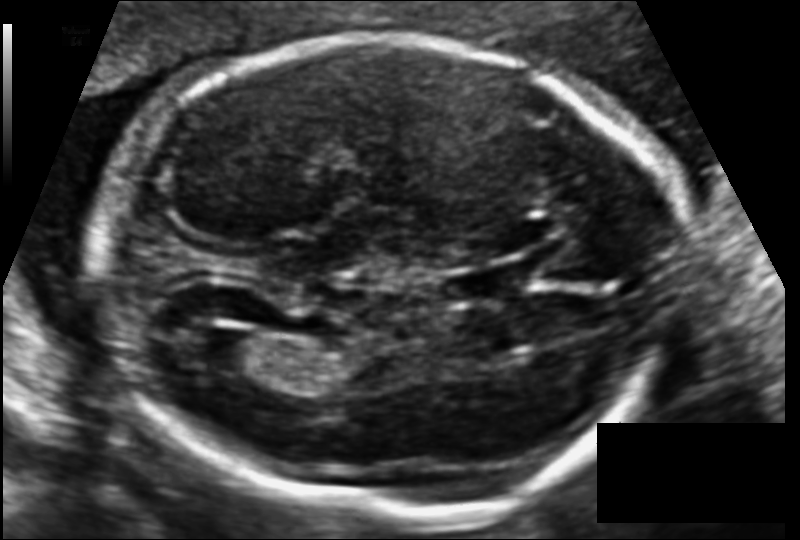
From this fetal ultrasound, estimate the head circumference (image width 92.7 mm).

Head circumference: 196.9 mm.